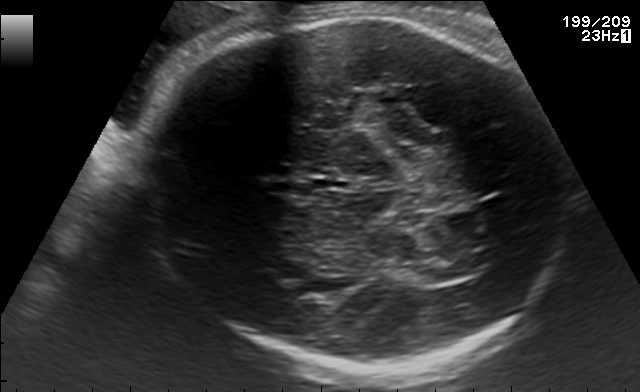
Fetal brain, trans-thalamic plane. Give [x1,y1,x2,y2] bounding boxes for each visible structure among: fetal head, CSP, LV.

Head: [146,14,565,372]
Lateral ventricle: [416,257,473,288]